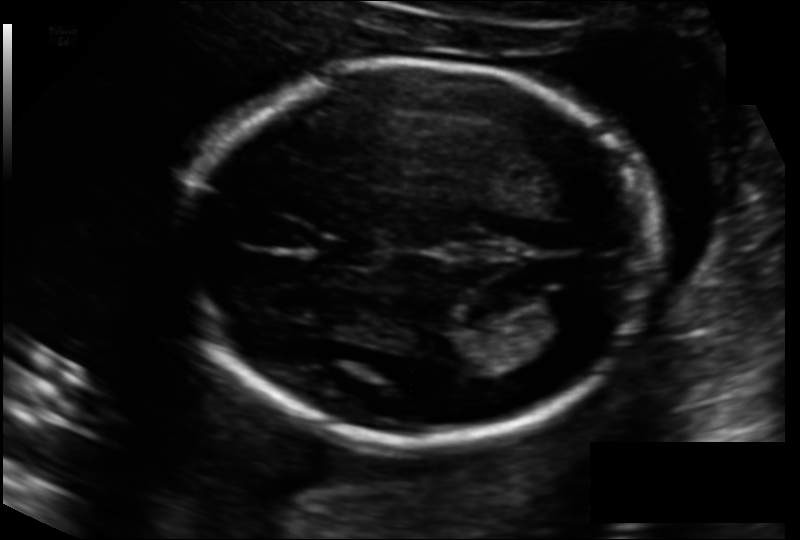
Fetal head ultrasound. Image width: 106.6 mm. Locate the cavum septum pellucidum.

CSP: [319,234,381,270]